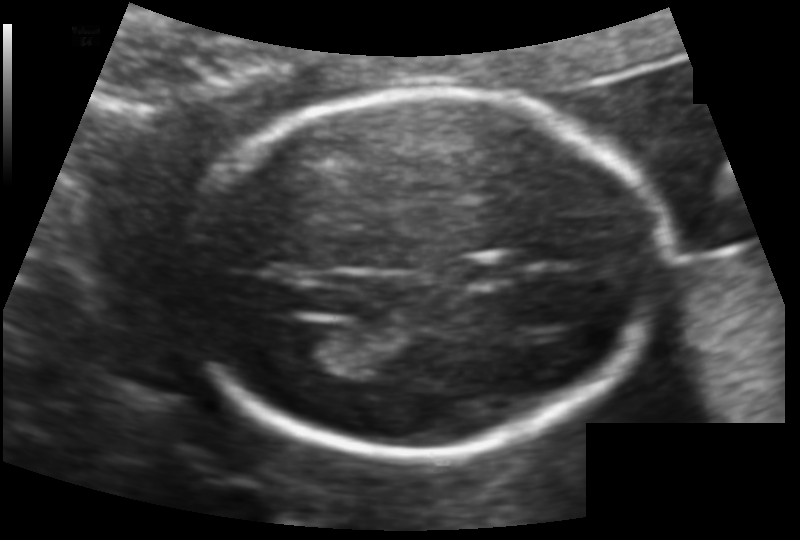
Estimate the fetal head circumference from this 2D ultrasound.

Head circumference: 155.9 mm (image width 90.1 mm).